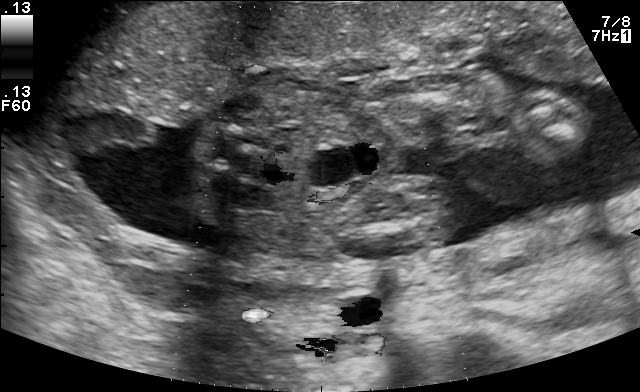
Which standard ultrasound plane is shown: fetal abdomen, fetal brain, fetal femur, fetal thorax, maternal cervix, or other? If it's fetal brain and one of the three standard brain planes (trans-thalamic, trans-cerebellum, trans-ventricular), name which.

Other